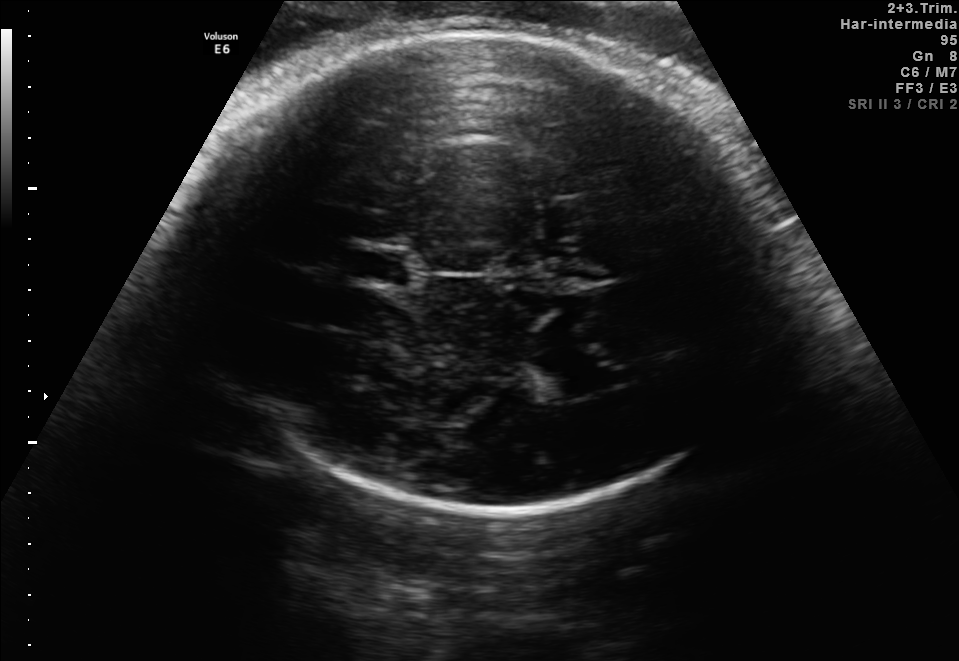
Fetal brain, trans-thalamic plane. Locate the cavum septum pellucidum.

CSP: [353,246,411,288]